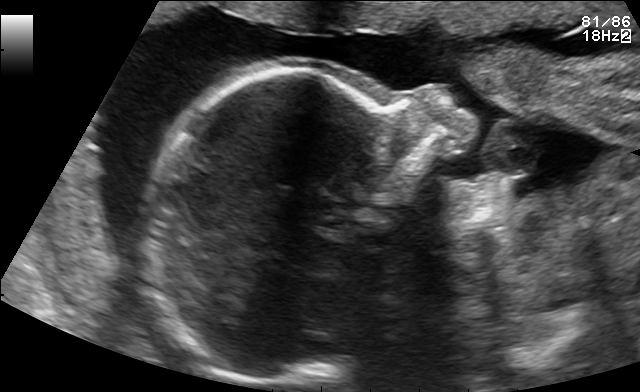
Classify this ultrasound image as one of these — fetal abdomen, fetal brain, fetal femur, fetal thorax, maternal cervix, or other. If it's fetal brain and one of the three standard brain planes (trans-thalamic, trans-cerebellum, trans-ventricular), name which.

Other